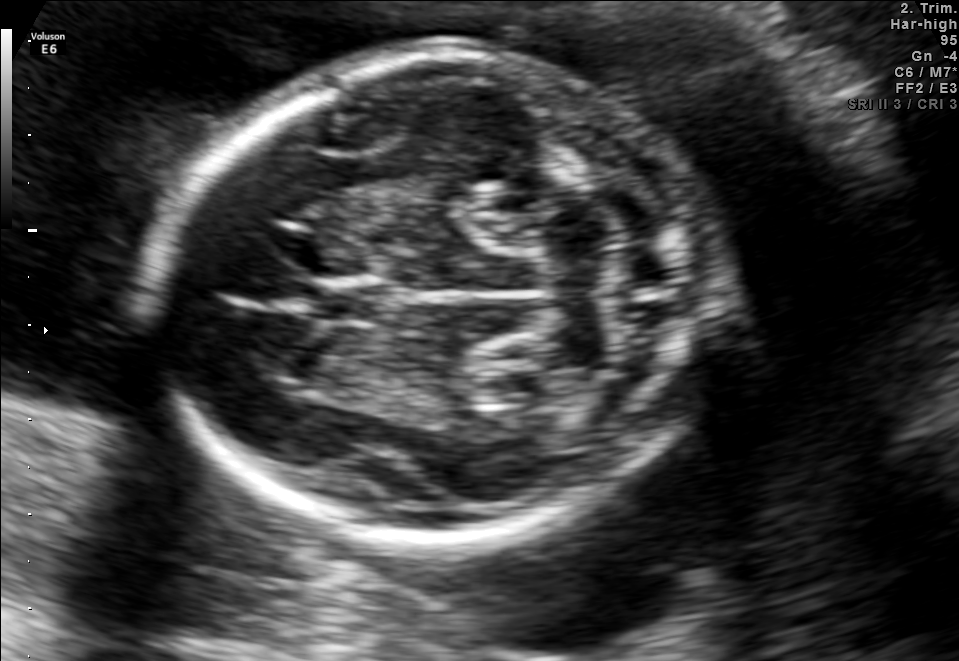
In this fetal brain, trans-cerebellum plane, give the bounding box of the cavum septum pellucidum.

[309,281,384,324]